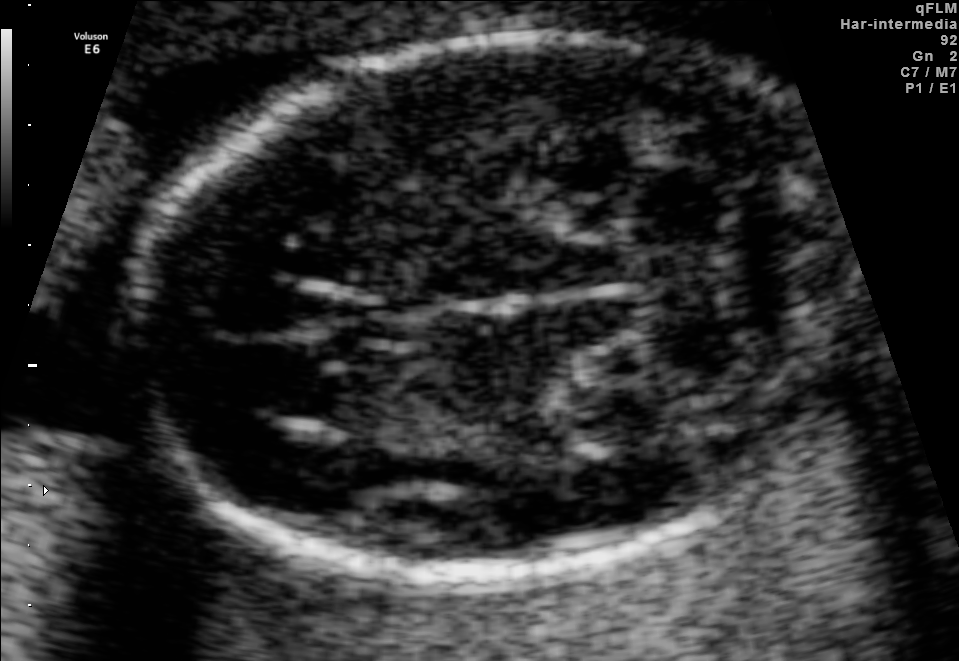
Fetal brain, trans-cerebellum plane. Locate the fetal head.

Head: [136,33,847,576]